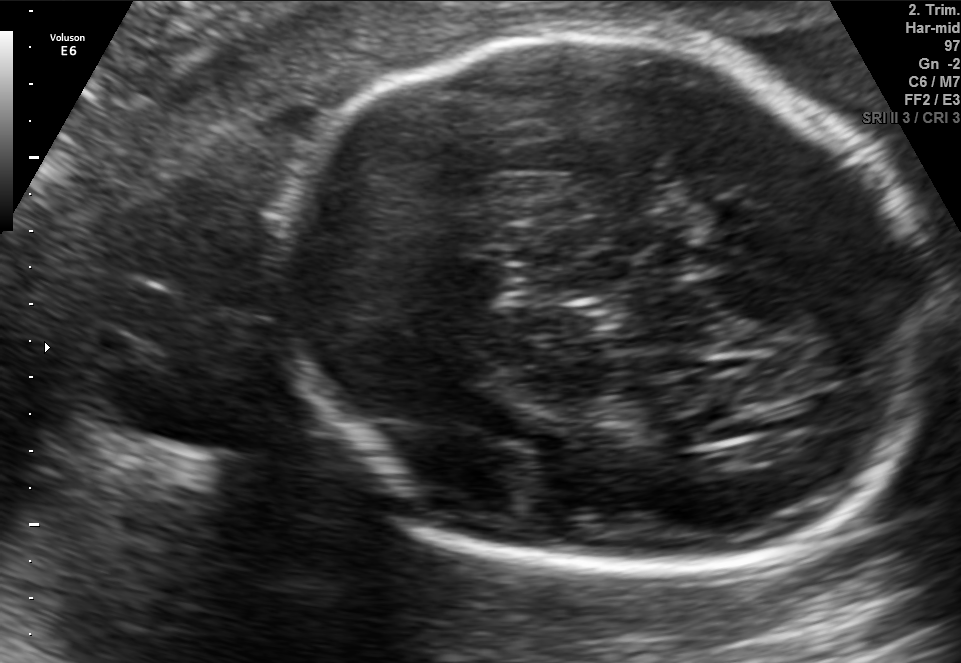
Fetal brain, trans-thalamic plane. Give [x1,y1,x2,y2] bounding boxes for each visible structure among: fetal head, CSP, LV.

Head: [280,34,934,581]